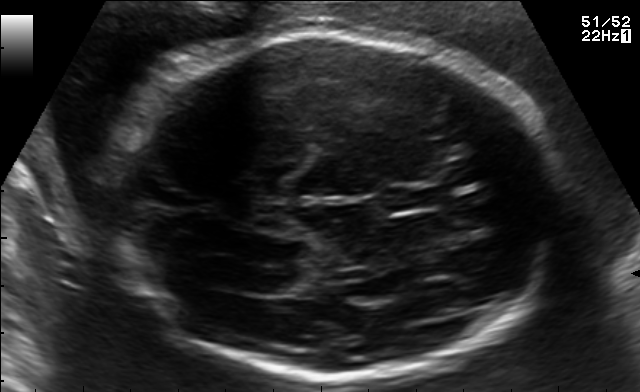
Fetal brain, trans-ventricular plane. Give [x1,y1,x2,y2] bounding boxes for each visible structure among: fetal head, CSP, LV.

Head: [97,28,575,383]
CSP: [384,186,437,214]
Lateral ventricle: [229,262,293,295]